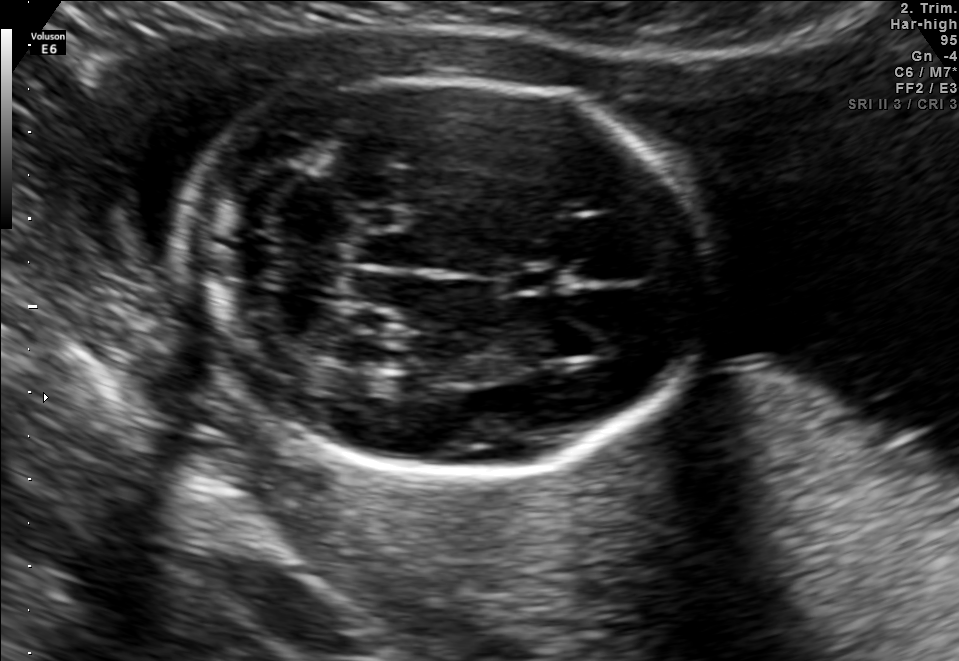
Fetal brain, trans-cerebellum plane. Locate the fetal head.

Head: [184,78,711,477]